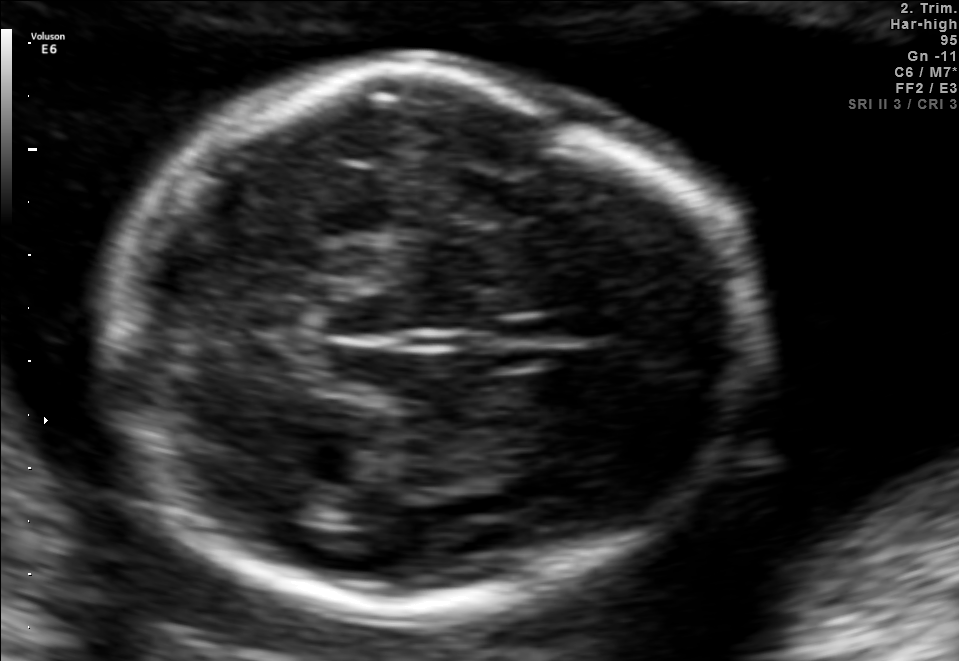
Fetal brain, trans-thalamic plane. Where is the fetal head?

Head bounding box: [100,72,751,611]